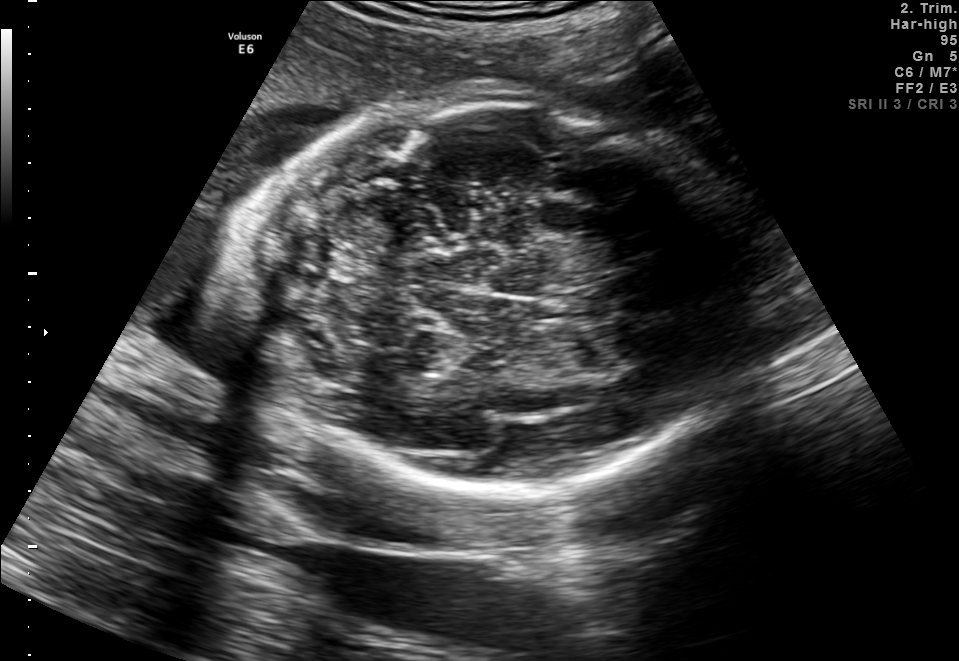
Which standard ultrasound plane is shown: fetal abdomen, fetal brain, fetal femur, fetal thorax, maternal cervix, or other? If it's fetal brain and one of the three standard brain planes (trans-thalamic, trans-cerebellum, trans-ventricular), name which.

Fetal brain (trans-thalamic plane)